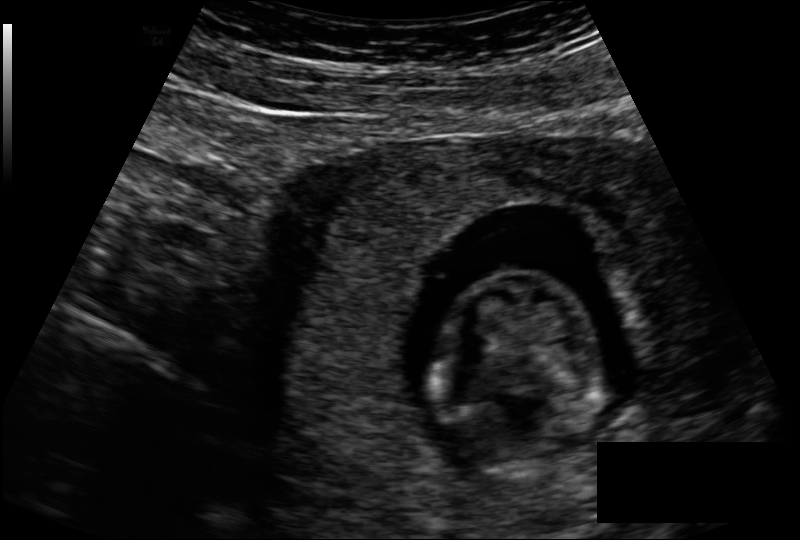
Fetal head ultrasound. Image width: 104.8 mm. Locate the fetal head.

Head: [436,272,599,474]